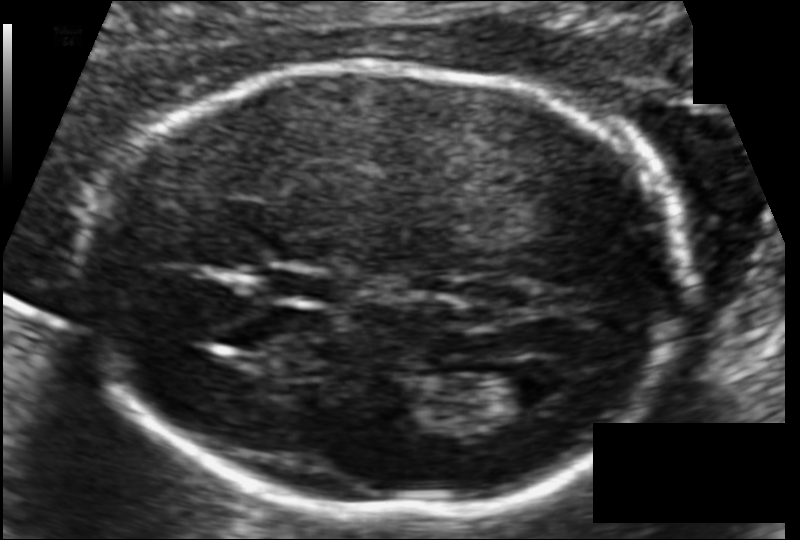
In this fetal head ultrasound, give the bounding box of the fetal head. Image width: 81.8 mm.

[85,66,683,510]